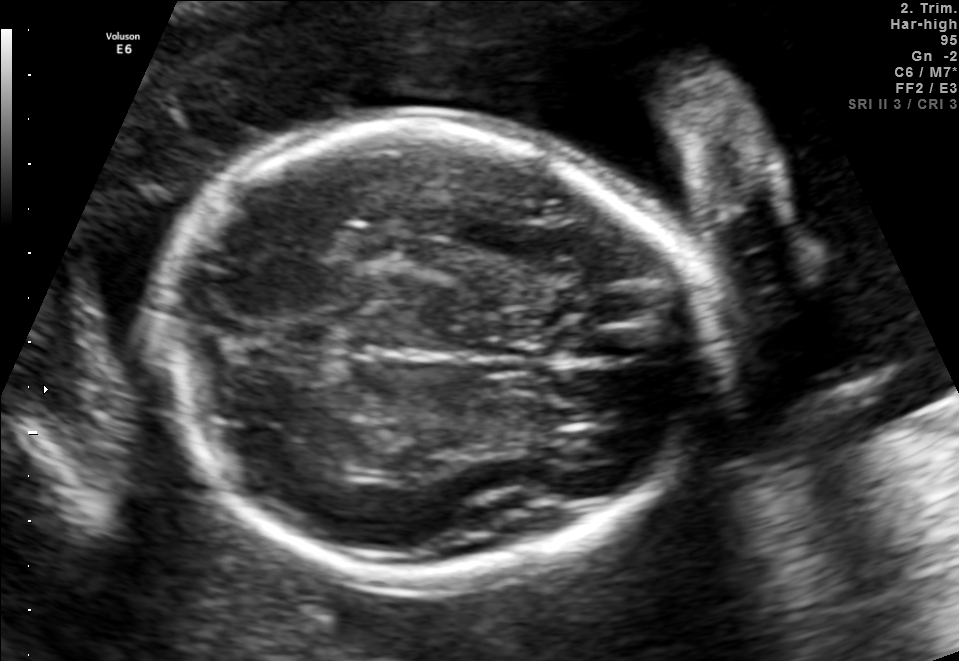
Fetal brain, trans-thalamic plane. Where is the fetal head?

Head bounding box: [160,120,707,577]